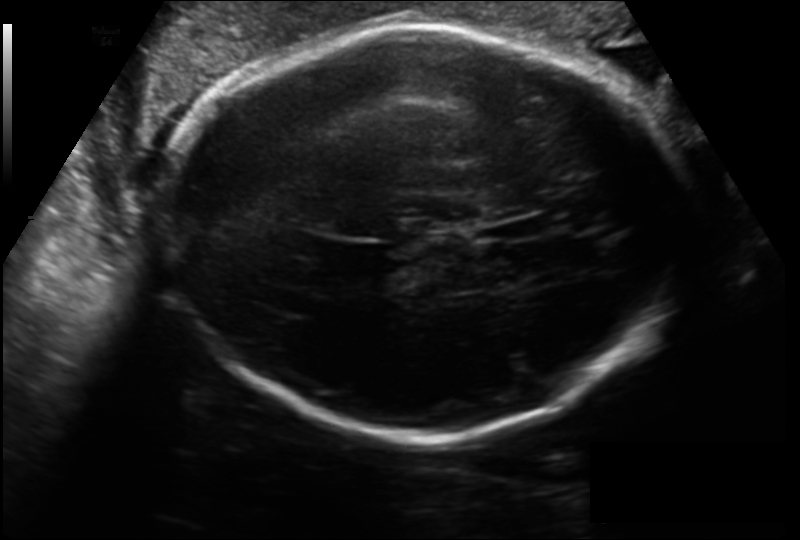
Fetal head ultrasound. Image width: 158.9 mm. Where is the fetal head?

Head bounding box: [168,26,681,440]